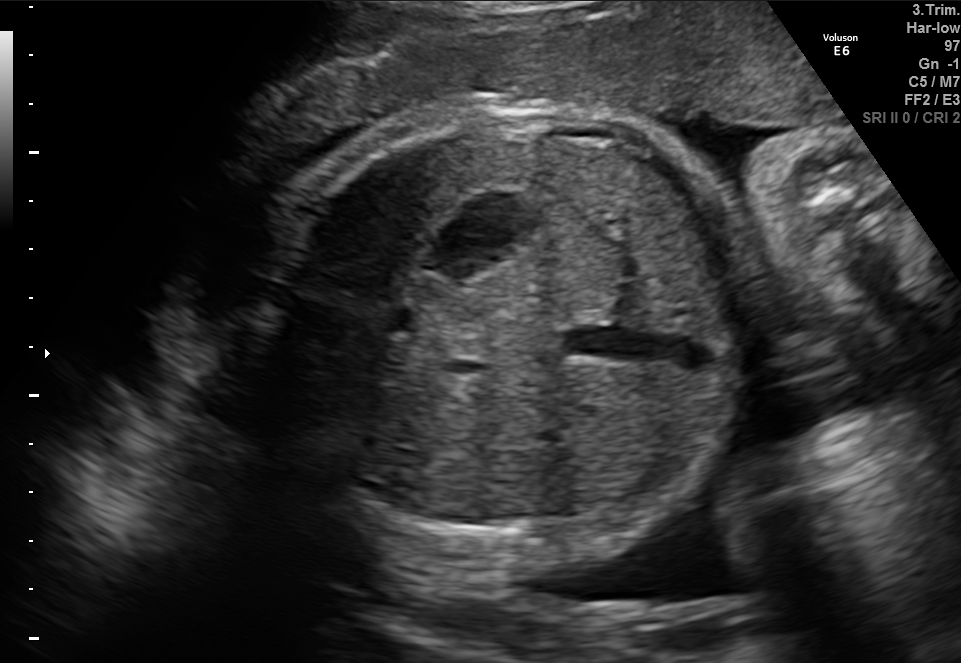
Identify the standard plane in this ultrasound image: fetal abdomen, fetal brain, fetal femur, fetal thorax, maternal cervix, or other. If it's fetal brain and one of the three standard brain planes (trans-thalamic, trans-cerebellum, trans-ventricular), name which.

Fetal abdomen